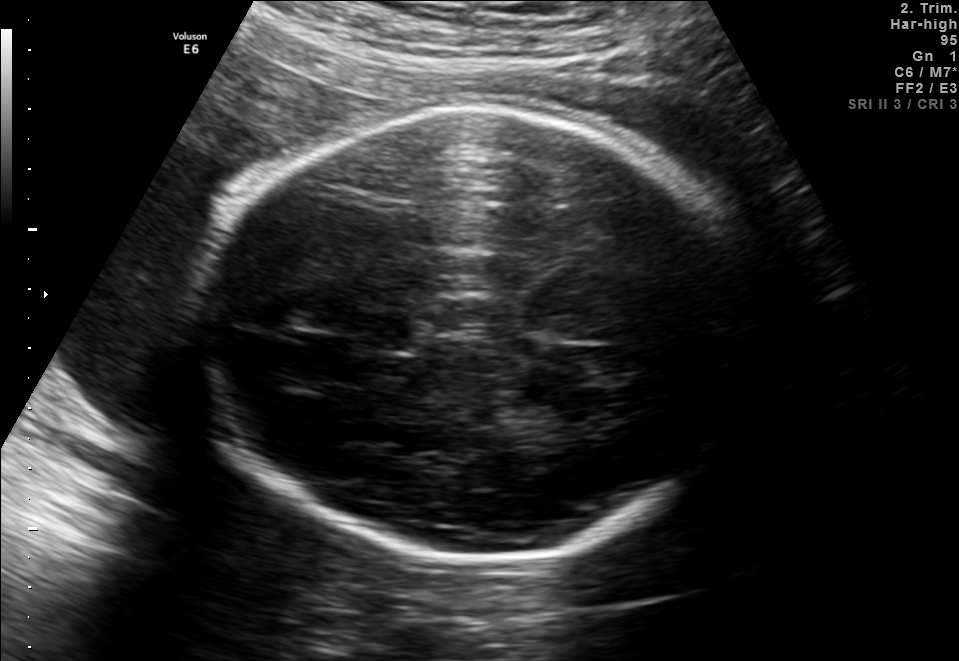
In this fetal brain, trans-thalamic plane, give the bounding box of the fetal head.

[201,110,756,567]